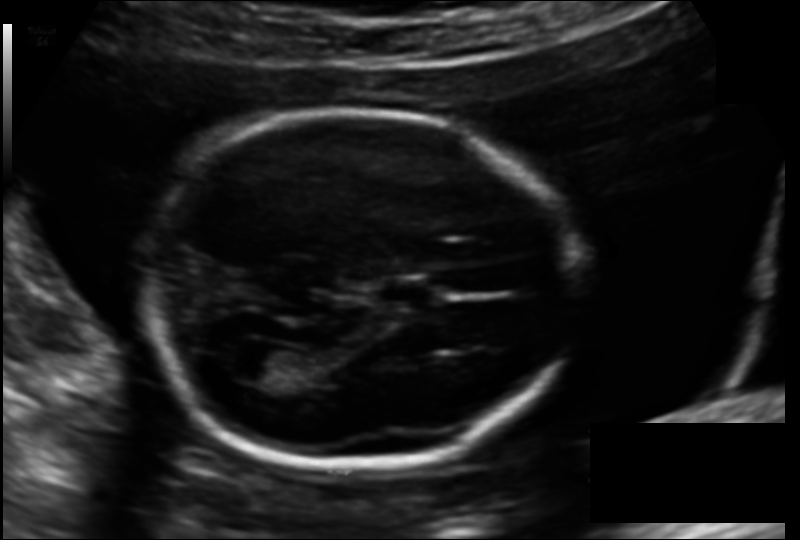
Estimate the fetal head circumference from this 2D ultrasound. Image width: 109.9 mm.

Head circumference: 179.0 mm.